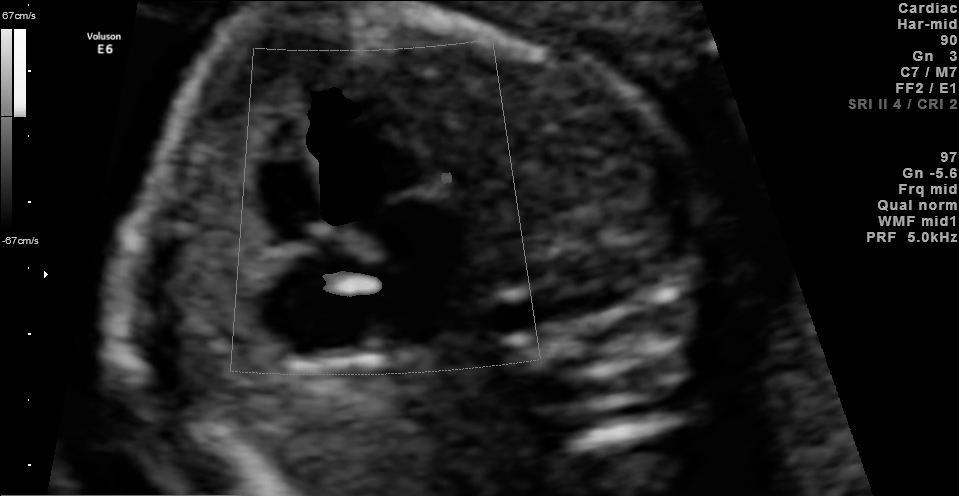
Classify this ultrasound image as one of these — fetal abdomen, fetal brain, fetal femur, fetal thorax, maternal cervix, or other. If it's fetal brain and one of the three standard brain planes (trans-thalamic, trans-cerebellum, trans-ventricular), name which.

Other